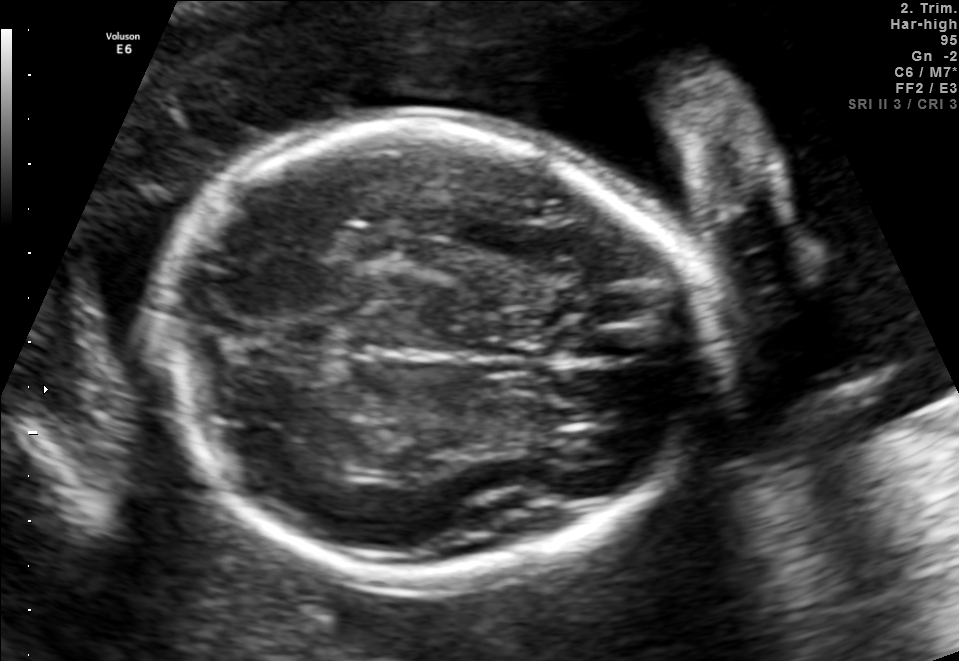
Fetal brain, trans-thalamic plane. Locate the fetal head.

Head: [160,120,707,577]